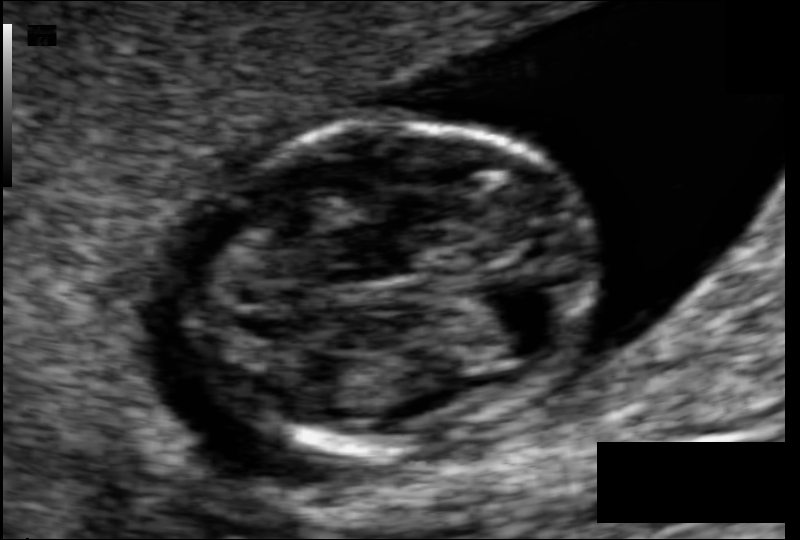
What is the fetal head circumference? Image width is 49.9 mm.

76.3 mm